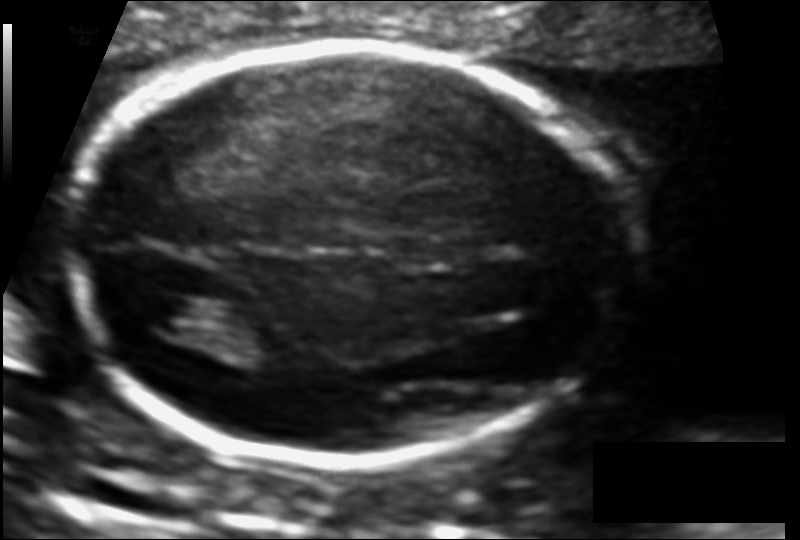
Estimate the fetal head circumference from this 2D ultrasound. Image width: 88.9 mm.

Head circumference: 178.2 mm.